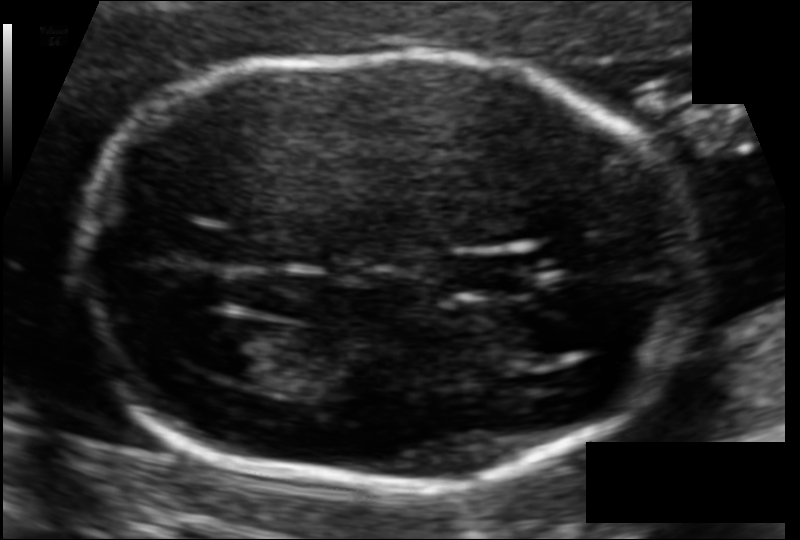
Fetal head ultrasound. Image width: 73.9 mm. Locate the cavum septum pellucidum.

CSP: [447,254,529,292]